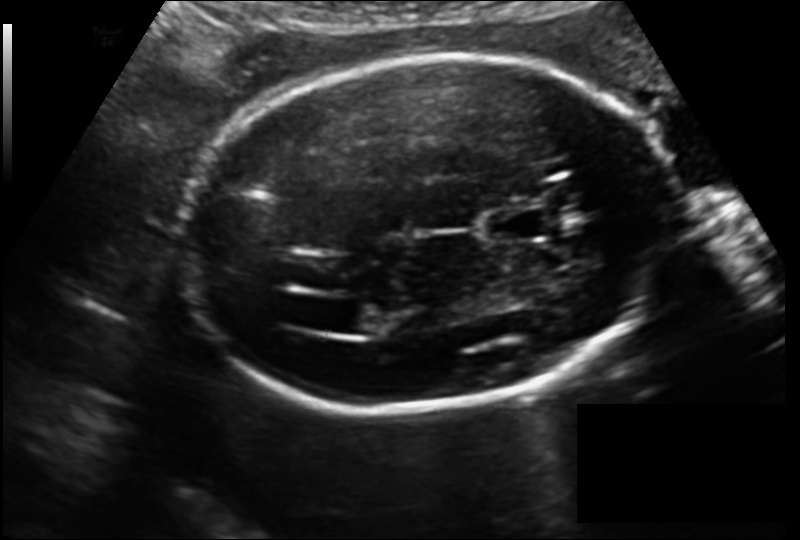
Fetal head ultrasound. Image width: 120.3 mm. Where is the cavum septum pellucidum?

CSP bounding box: [484,206,547,243]